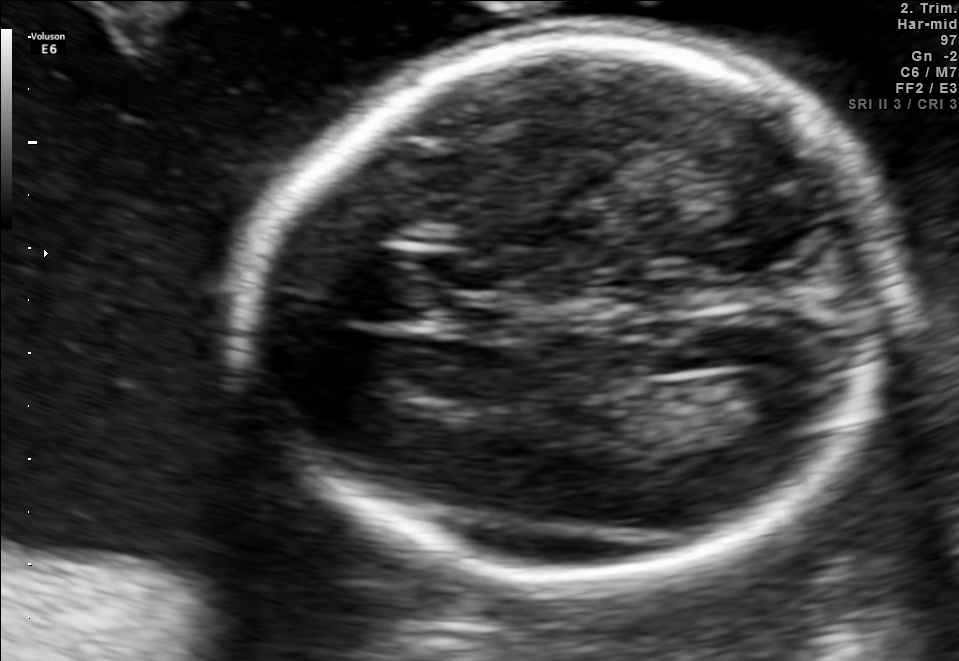
Fetal brain, trans-ventricular plane. Where is the lateral ventricle?

Lateral ventricle bounding box: [731,360,818,428]